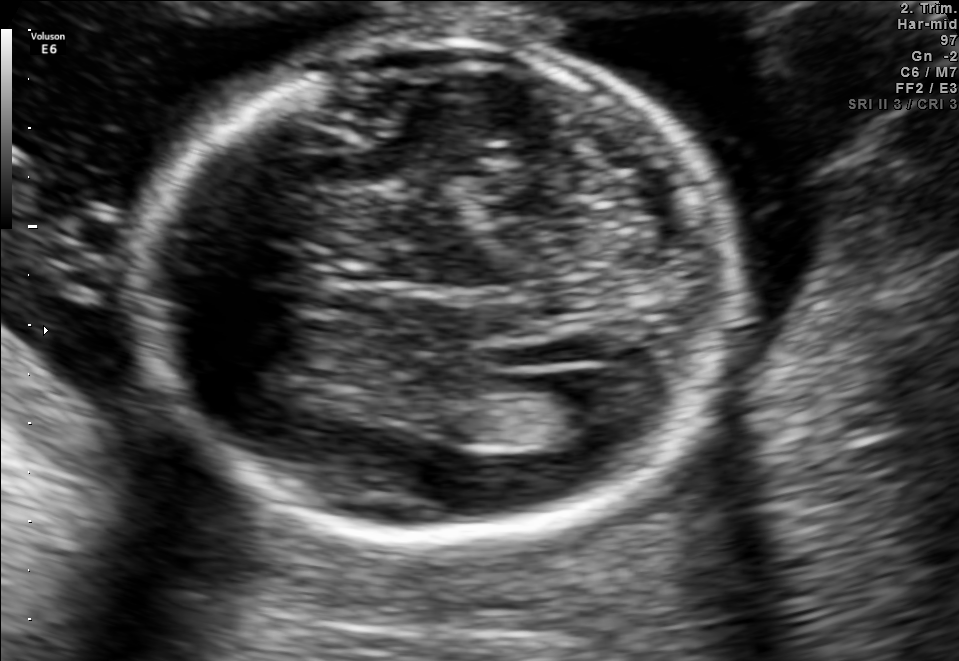
In this fetal brain, trans-ventricular plane, give bounding boxes for the head outline, cavum septum pellucidum (CSP), and lateral ventricle (LV), where visible.

Head: [124,27,753,548]
Lateral ventricle: [536,382,632,444]